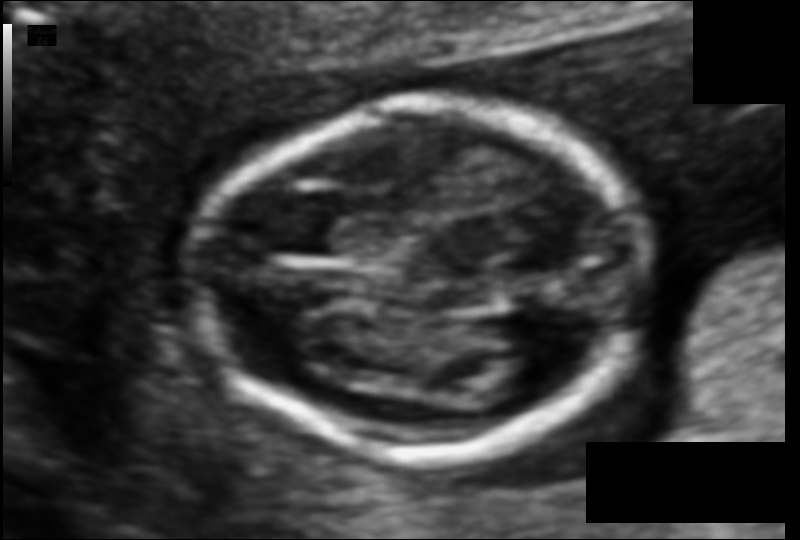
Fetal head ultrasound. Image width: 61.5 mm. Locate the fetal head.

Head: [197,105,648,458]